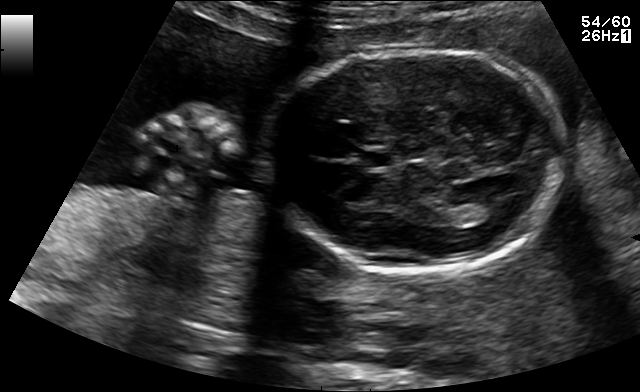
Classify this ultrasound image as one of these — fetal abdomen, fetal brain, fetal femur, fetal thorax, maternal cervix, or other. If it's fetal brain and one of the three standard brain planes (trans-thalamic, trans-cerebellum, trans-ventricular), name which.

Fetal brain (trans-thalamic plane)